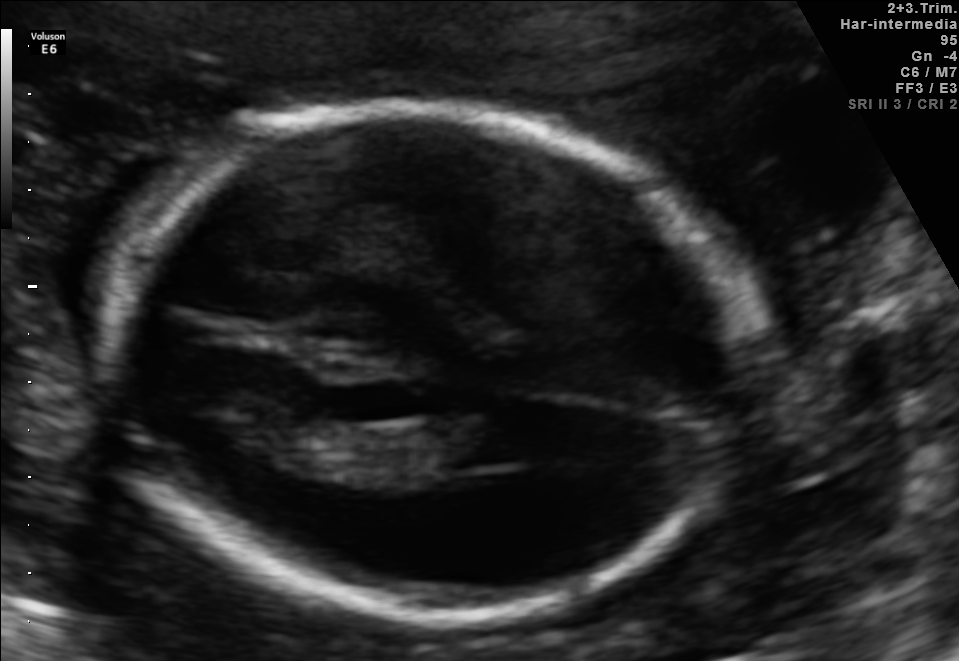
Fetal brain, trans-thalamic plane. Locate the fetal head.

Head: [102,109,757,618]